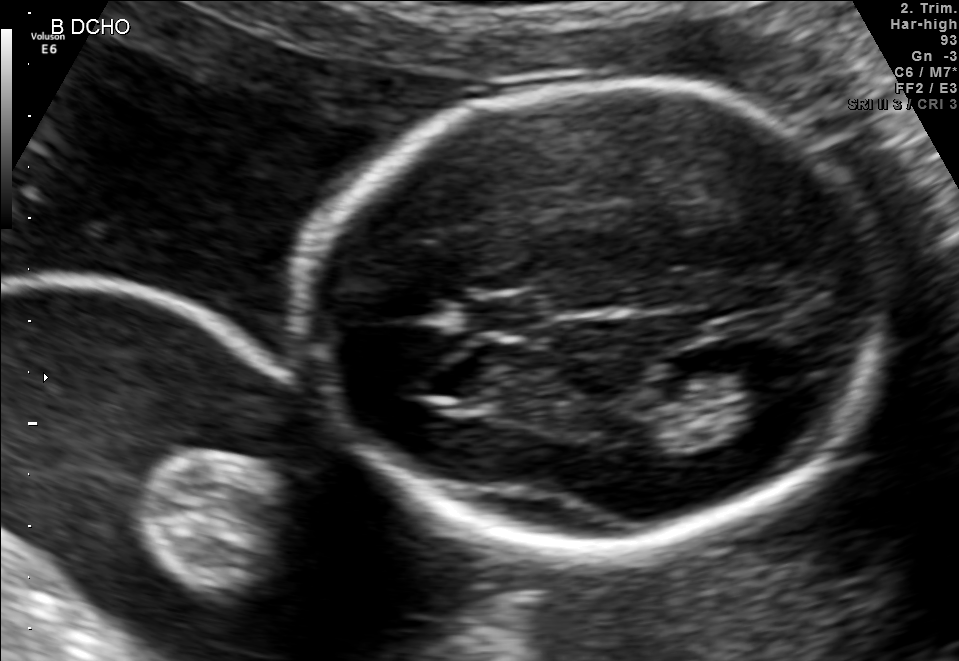
Fetal brain, trans-thalamic plane. Locate the cavum septum pellucidum.

CSP: [463,293,543,334]